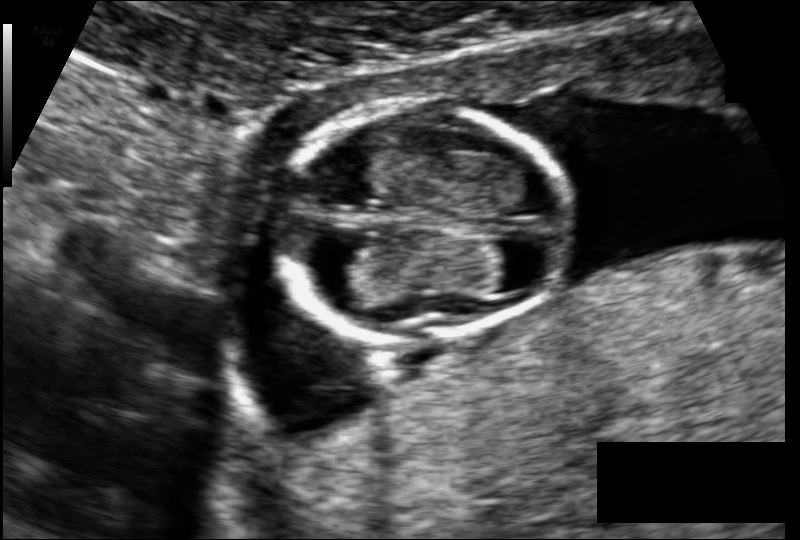
In this fetal head ultrasound, give the bounding box of the fetal head. Image width: 78.5 mm.

[275,105,576,337]